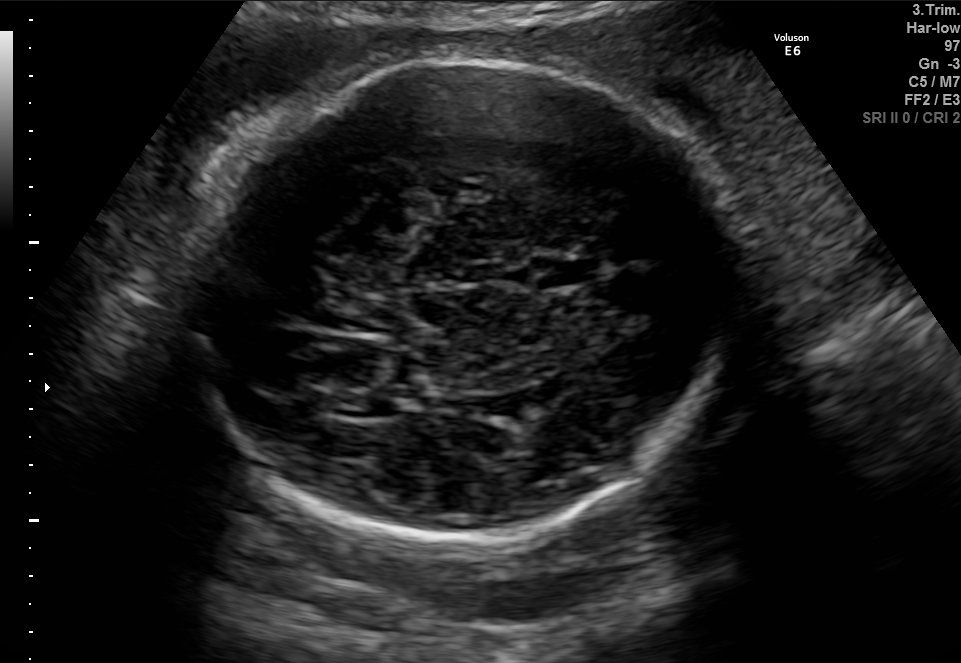
In this fetal brain, trans-thalamic plane, give bounding boxes for the head outline, cavum septum pellucidum (CSP), and lateral ventricle (LV), where visible.

Head: [181,57,746,548]
CSP: [538,257,597,289]
Lateral ventricle: [334,396,393,419]